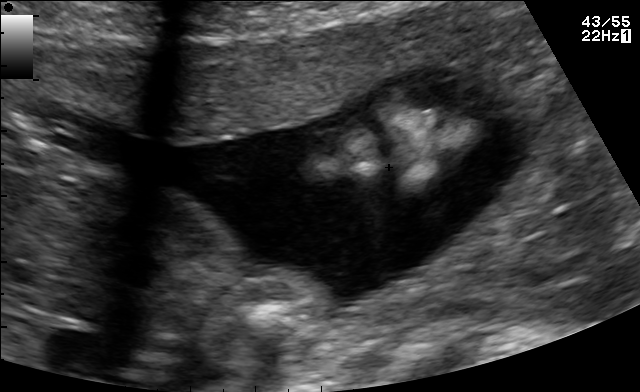
This is a 2D ultrasound frame. Does it show fetal abdomen, fetal brain, fetal femur, fetal thorax, maternal cervix, or other? If it's fetal brain and one of the three standard brain planes (trans-thalamic, trans-cerebellum, trans-ventricular), name which.

Other